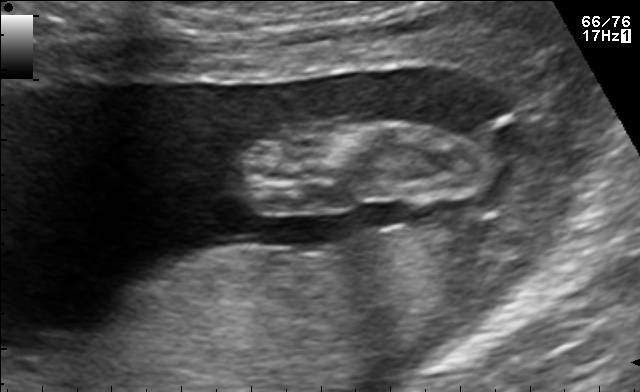
Which standard ultrasound plane is shown: fetal abdomen, fetal brain, fetal femur, fetal thorax, maternal cervix, or other? If it's fetal brain and one of the three standard brain planes (trans-thalamic, trans-cerebellum, trans-ventricular), name which.

Other